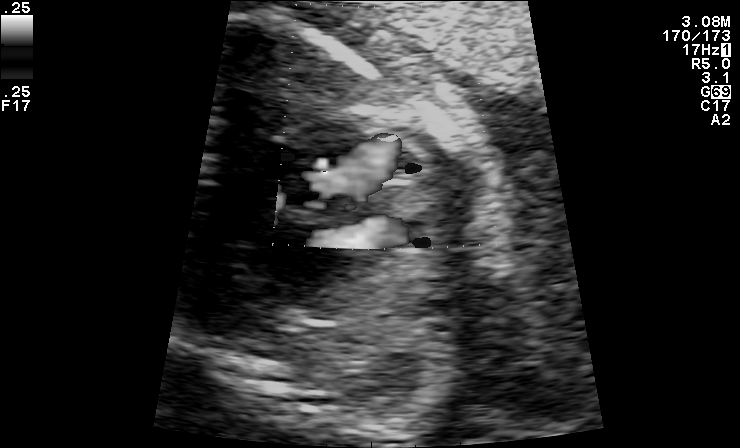
Which standard ultrasound plane is shown: fetal abdomen, fetal brain, fetal femur, fetal thorax, maternal cervix, or other? If it's fetal brain and one of the three standard brain planes (trans-thalamic, trans-cerebellum, trans-ventricular), name which.

Other